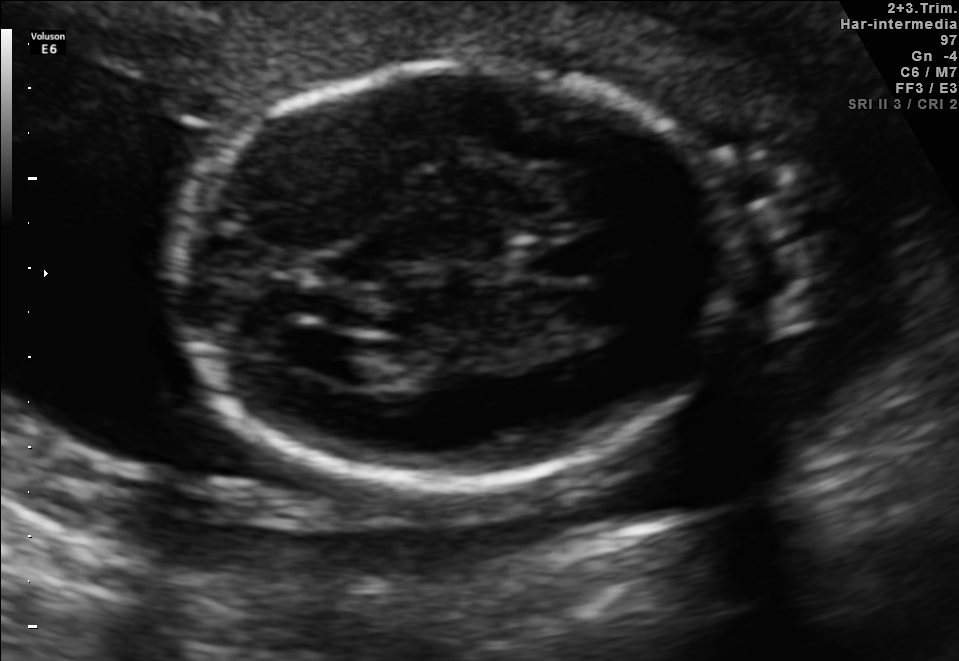
In this fetal brain, trans-ventricular plane, give the bounding box of the lateral ventricle.

[266,316,370,387]